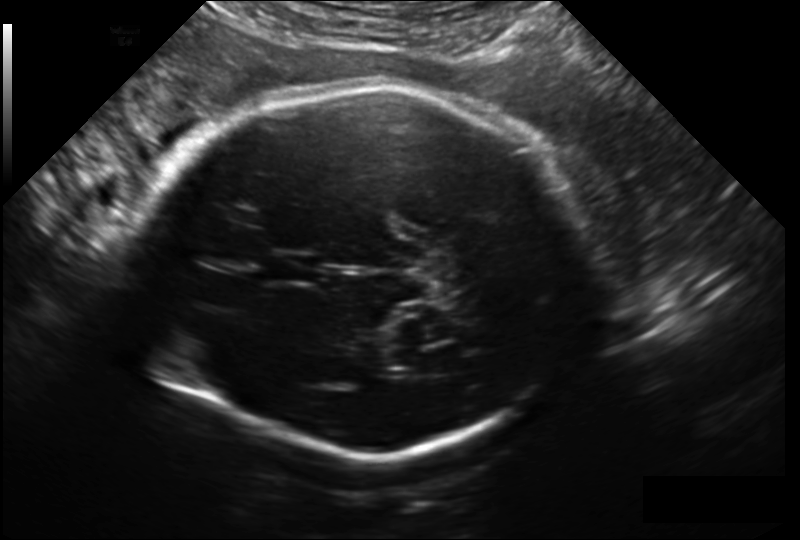
From this fetal ultrasound, estimate the head circumference (image width 167.2 mm).

Head circumference: 283.0 mm.